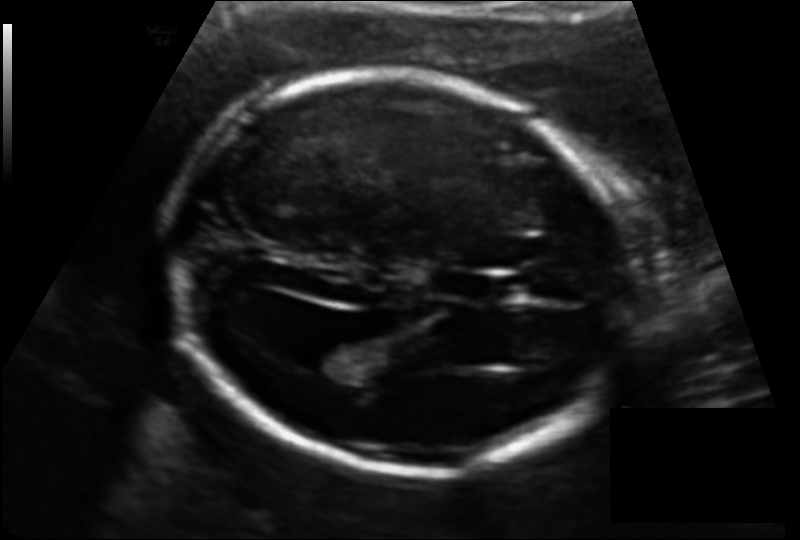
Estimate the fetal head circumference from this 2D ultrasound. Image width: 104.7 mm.

Head circumference: 184.5 mm.